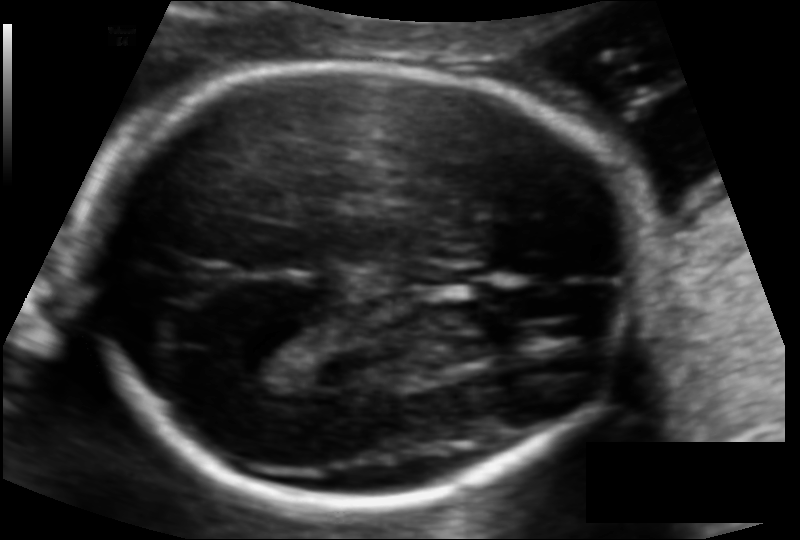
Measure the fetal head circumference shown in this ultrasound image. Image width: 86.6 mm.

Head circumference: 176.2 mm.